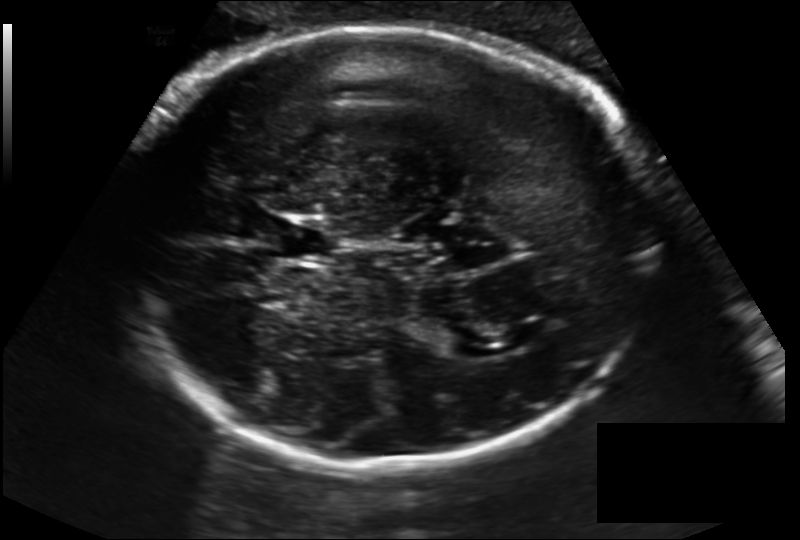
Estimate the fetal head circumference from this 2D ultrasound.

Head circumference: 300.0 mm (image width 155.1 mm).